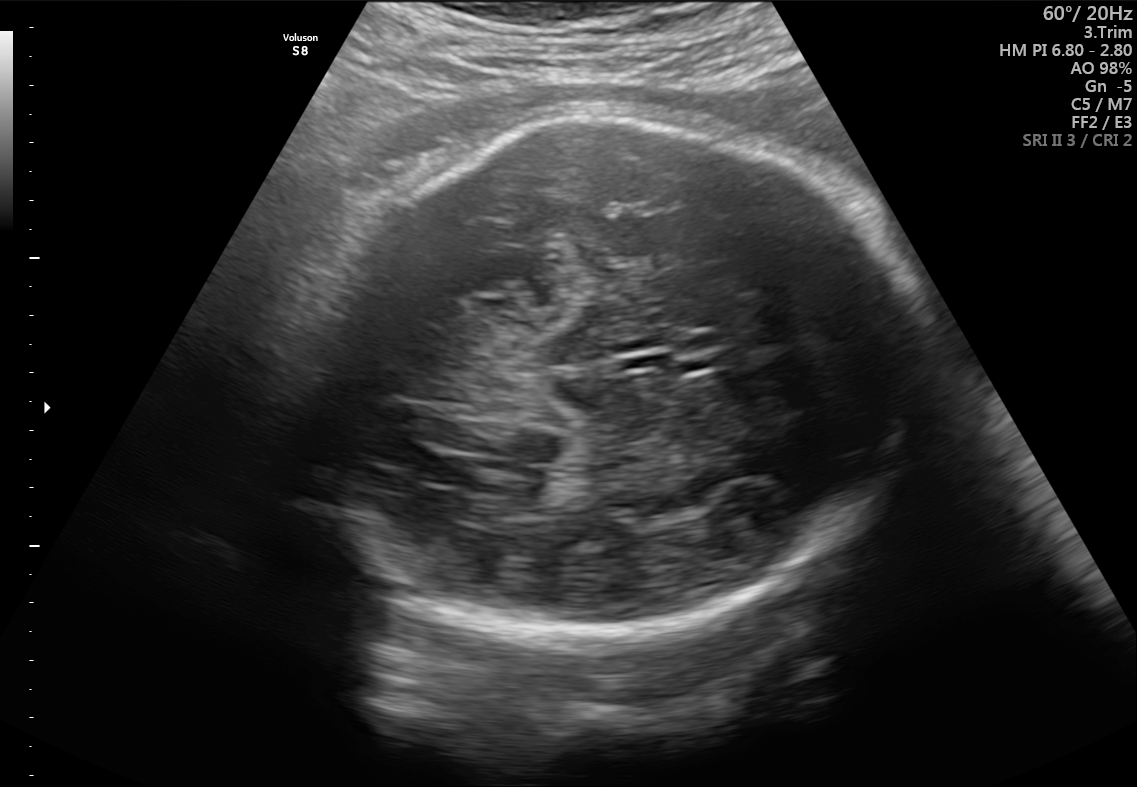
This is a 2D ultrasound frame. Does it show fetal abdomen, fetal brain, fetal femur, fetal thorax, maternal cervix, or other? If it's fetal brain and one of the three standard brain planes (trans-thalamic, trans-cerebellum, trans-ventricular), name which.

Fetal brain (trans-thalamic plane)